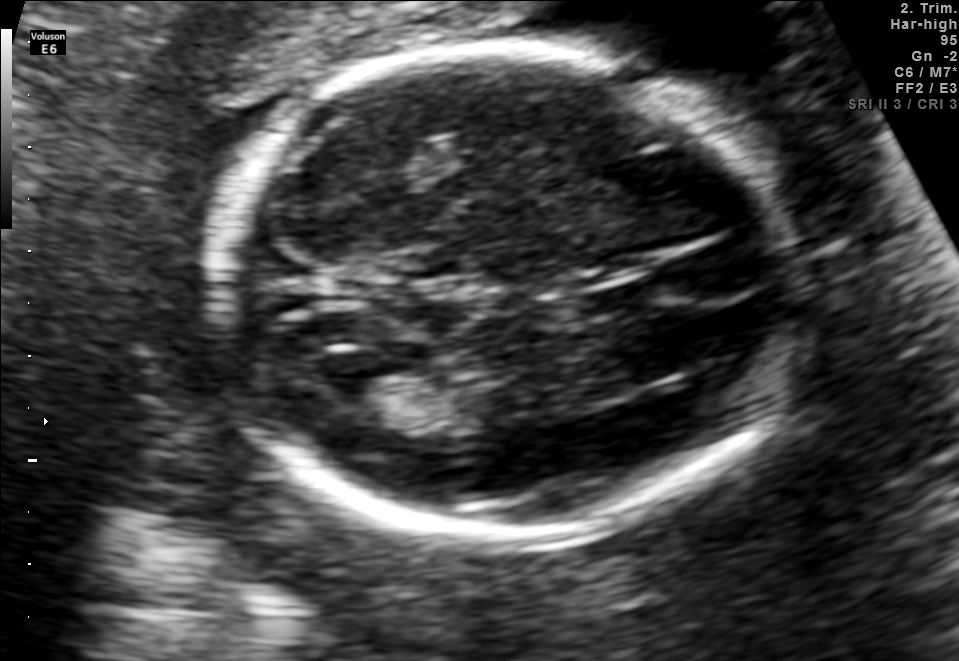
In this fetal brain, trans-ventricular plane, give bounding boxes for the head outline, cavum septum pellucidum (CSP), and lateral ventricle (LV), where visible.

Head: [192,37,825,550]
CSP: [581,270,667,321]
Lateral ventricle: [301,333,393,412]